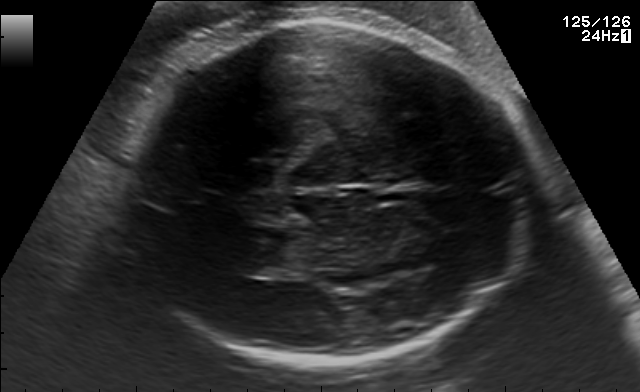
Fetal brain, trans-thalamic plane. Locate the fetal head.

Head: [116,21,532,358]